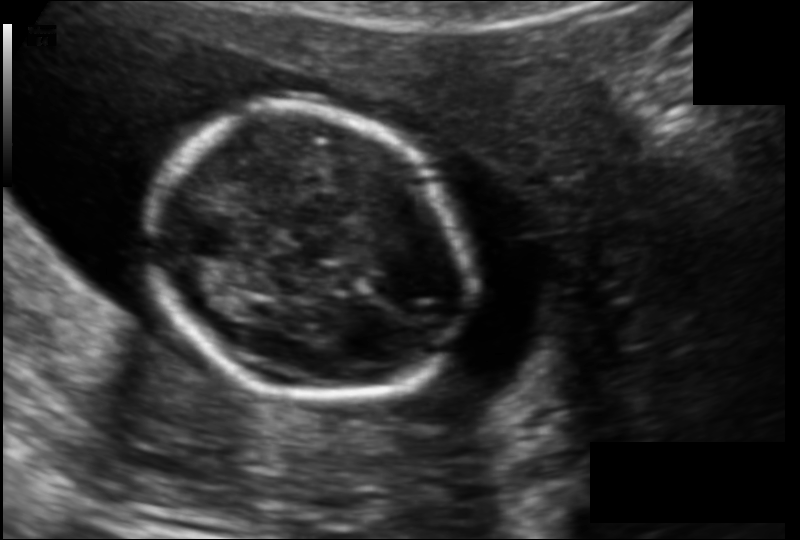
Fetal head ultrasound. Image width: 98.4 mm. Locate the fetal head.

Head: [153,112,473,402]